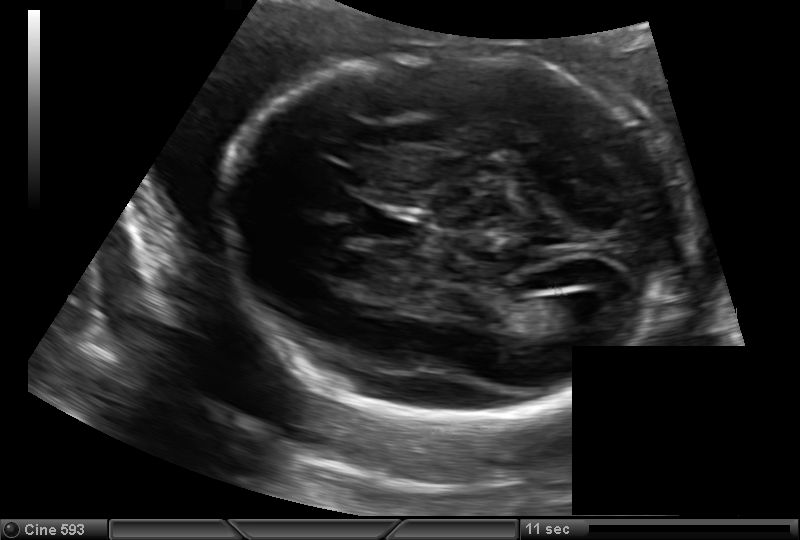
What is the fetal head circumference? Image width is 115.2 mm.

196.0 mm